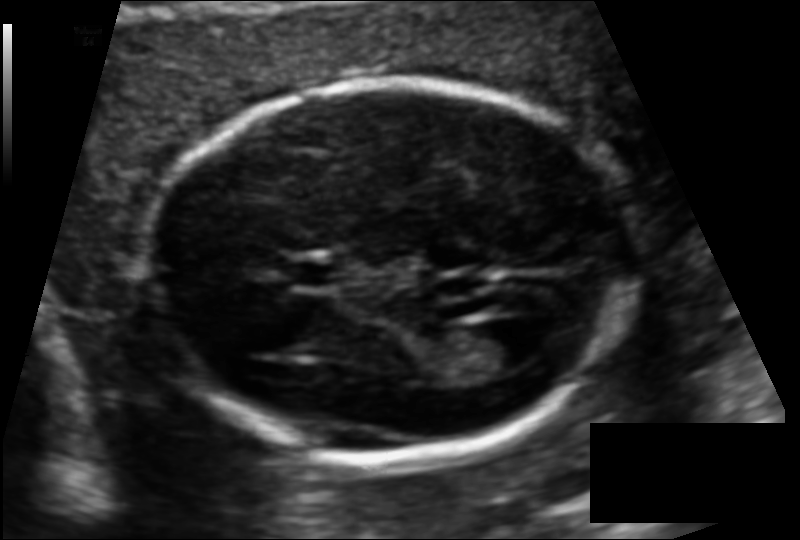
In this fetal head ultrasound, give the bounding box of the cavum septum pellucidum. Image width: 88.0 mm.

[288,262,339,285]